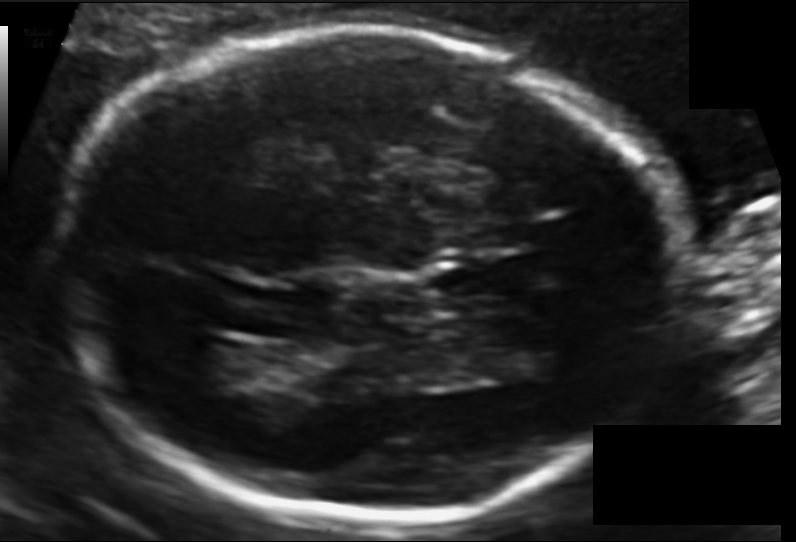
In this fetal head ultrasound, give the bounding box of the cavum septum pellucidum. Image width: 95.4 mm.

[437,265,519,299]